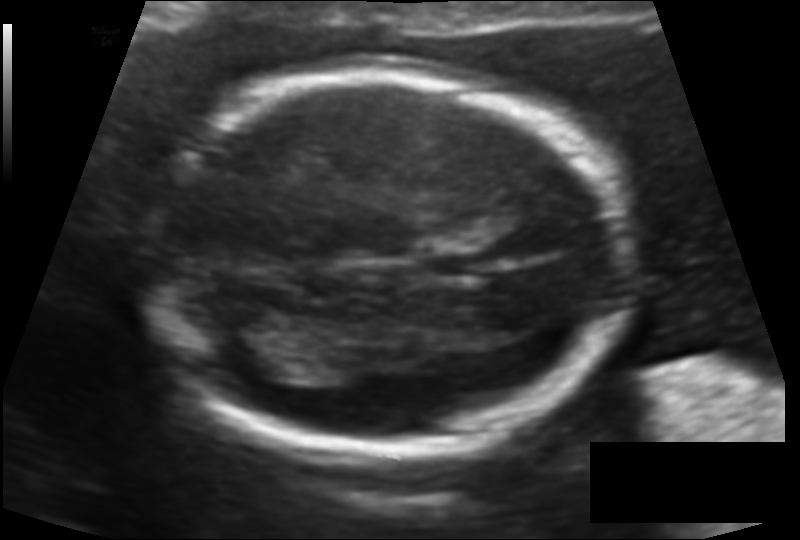
In this fetal head ultrasound, give the bounding box of the fetal head. Image width: 92.6 mm.

[139,69,622,449]